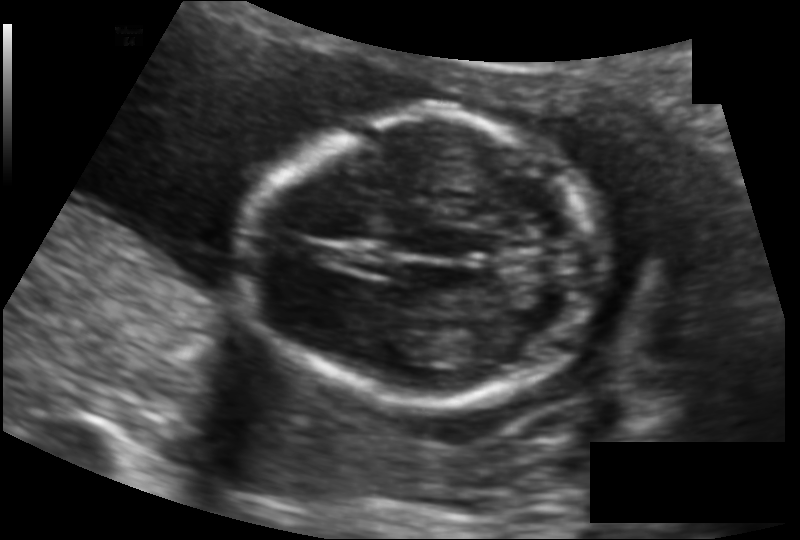
In this fetal head ultrasound, give the bounding box of the fetal head. Image width: 97.8 mm.

[243,114,601,401]